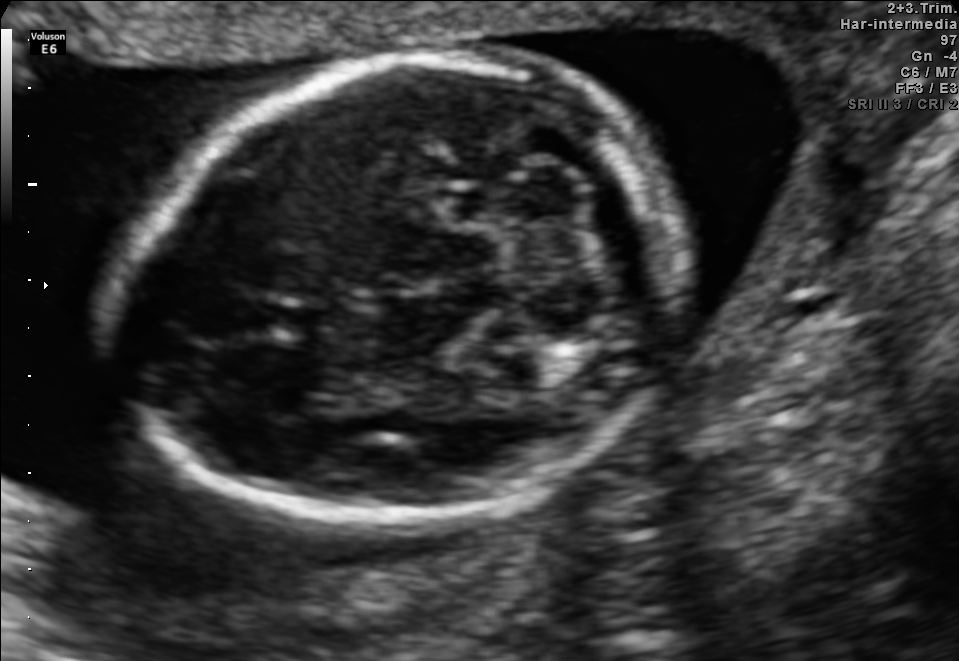
In this fetal brain, trans-cerebellum plane, give bounding boxes for the head outline, cavum septum pellucidum (CSP), and lateral ventricle (LV), where visible.

Head: [115,55,686,536]